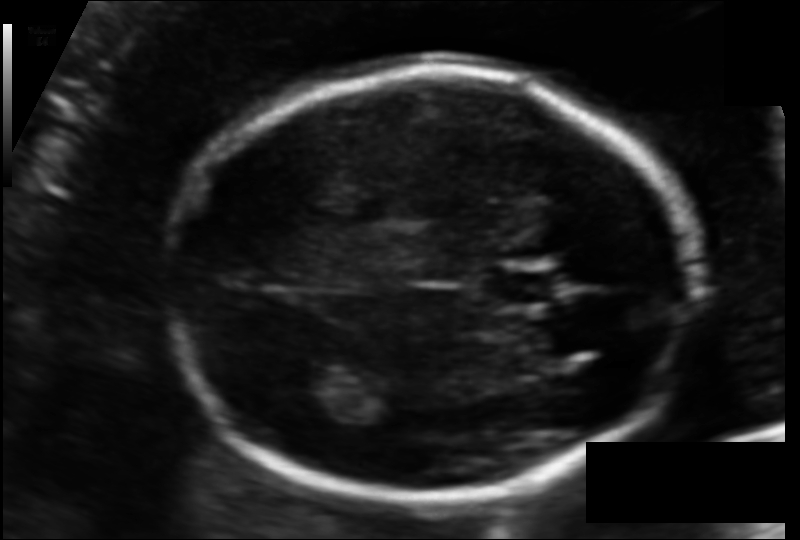
Fetal head ultrasound. Image width: 86.2 mm. Where is the cavum septum pellucidum?

CSP bounding box: [489,268,561,306]